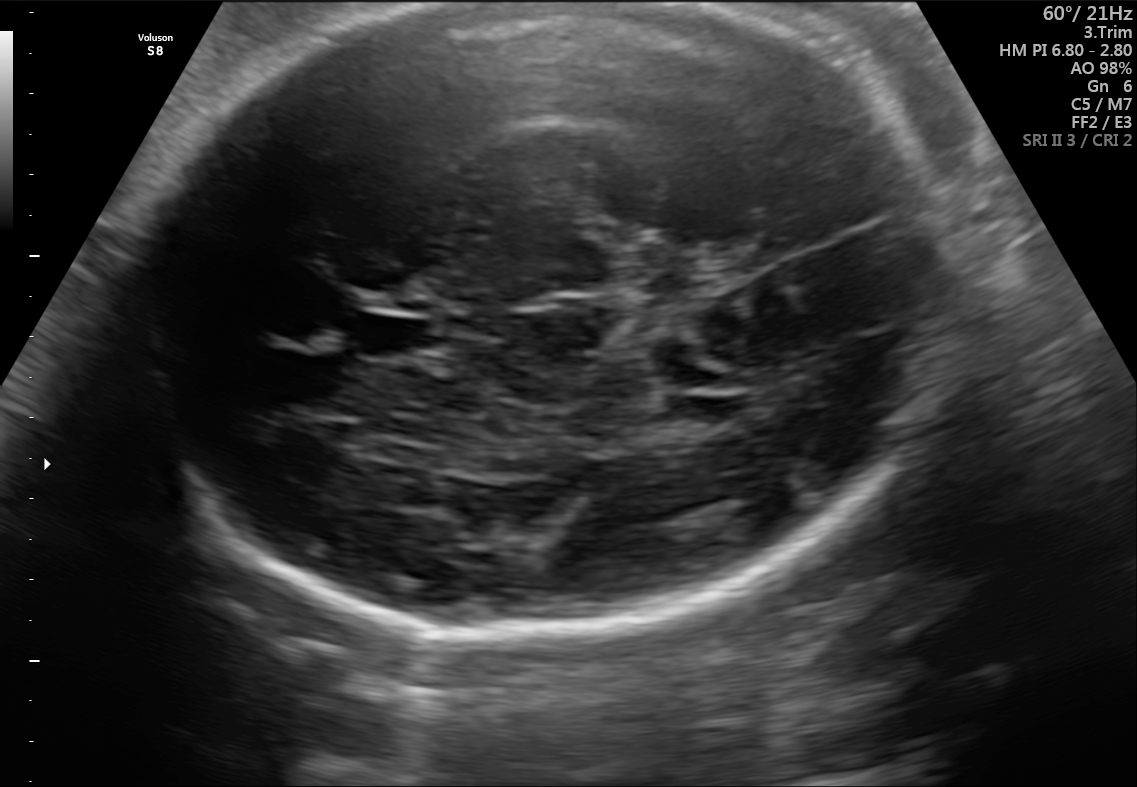
Fetal brain, trans-thalamic plane. Locate the cavum septum pellucidum.

CSP: [357,314,432,360]